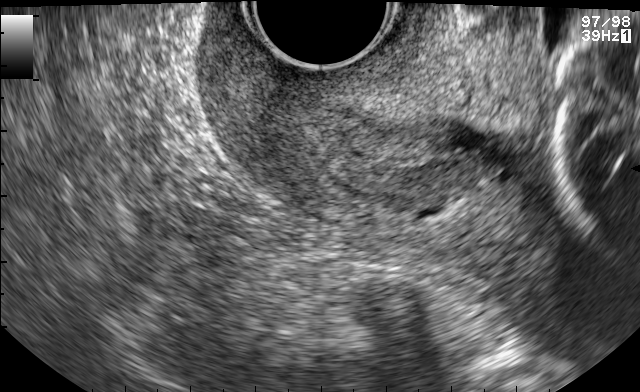
Classify this ultrasound image as one of these — fetal abdomen, fetal brain, fetal femur, fetal thorax, maternal cervix, or other. If it's fetal brain and one of the three standard brain planes (trans-thalamic, trans-cerebellum, trans-ventricular), name which.

Maternal cervix